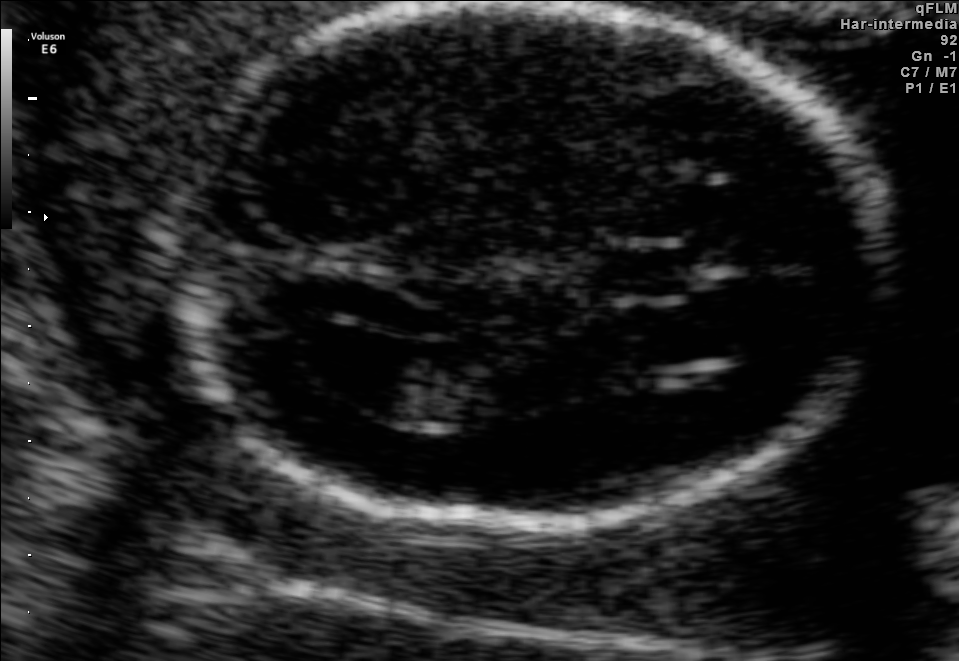
Fetal brain, trans-ventricular plane. Where is the cavum septum pellucidum?

CSP bounding box: [600,246,709,297]